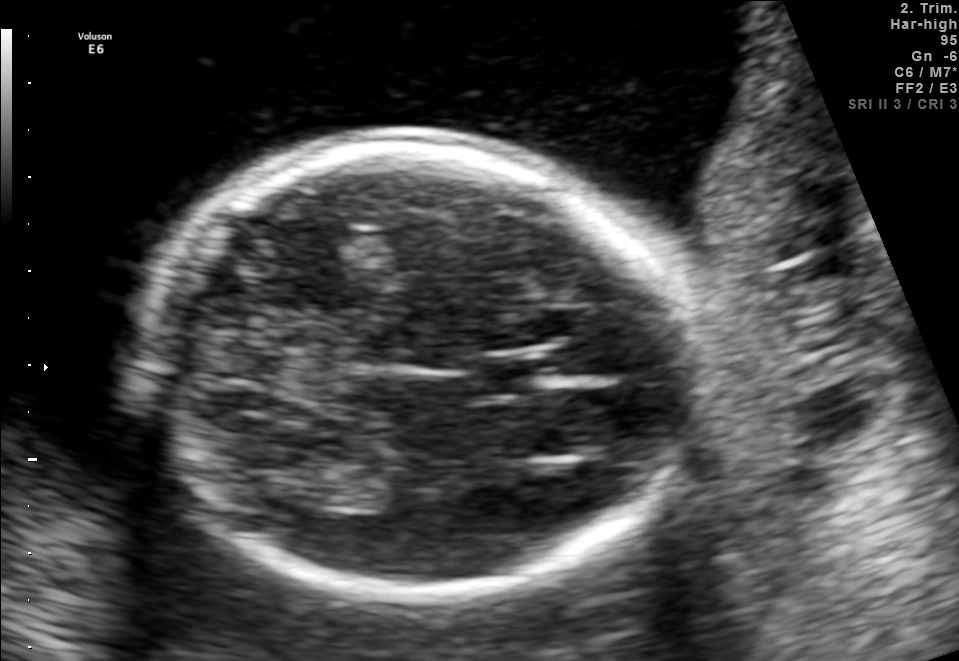
Fetal brain, trans-thalamic plane. Where is the cavum septum pellucidum?

CSP bounding box: [475,358,545,398]